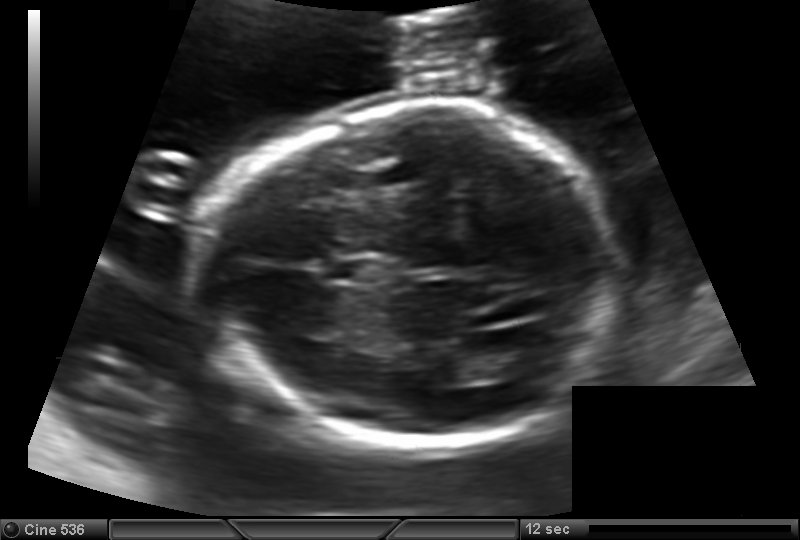
Fetal head ultrasound. Image width: 115.2 mm. Locate the cavum septum pellucidum.

CSP: [335,259,379,282]